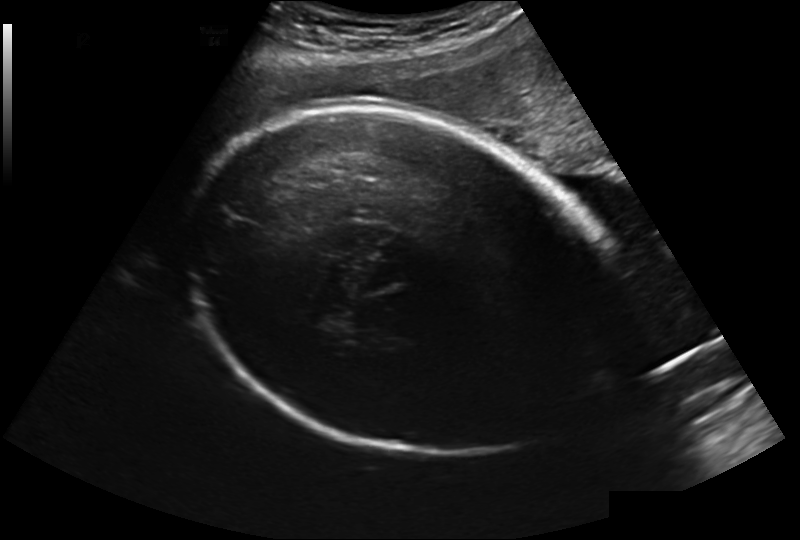
Measure the fetal head circumference shown in this ultrasound image. Image width: 192.6 mm.

Head circumference: 303.3 mm.